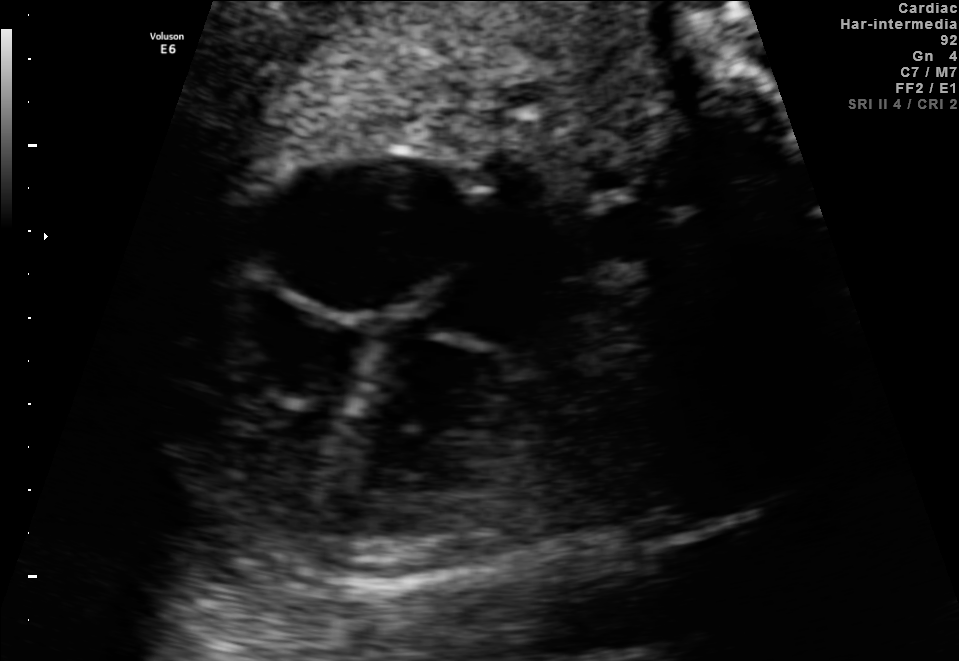
Identify the standard plane in this ultrasound image: fetal abdomen, fetal brain, fetal femur, fetal thorax, maternal cervix, or other. If it's fetal brain and one of the three standard brain planes (trans-thalamic, trans-cerebellum, trans-ventricular), name which.

Fetal thorax